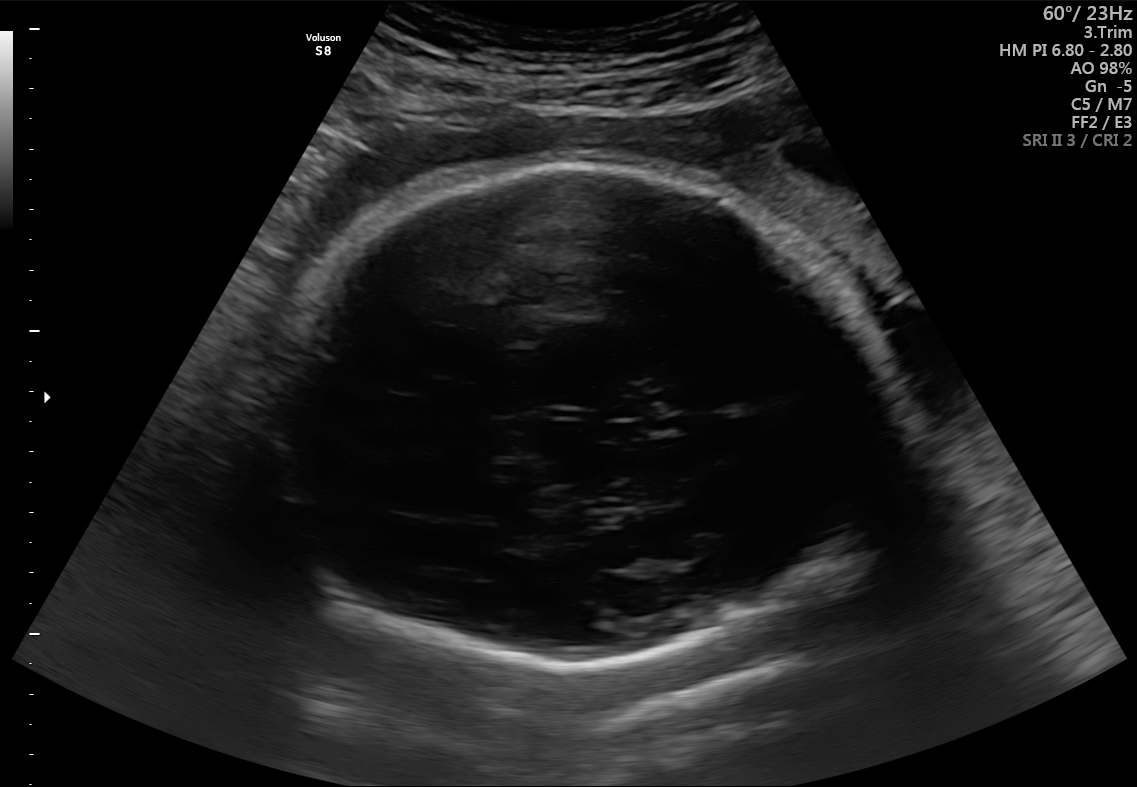
Fetal brain, trans-thalamic plane. Locate the fetal head.

Head: [263,161,900,664]